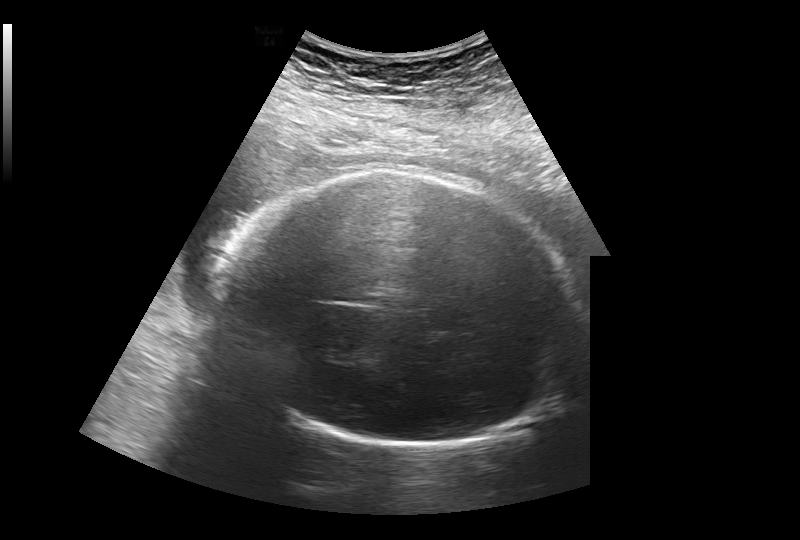
Fetal head ultrasound. Image width: 246.2 mm. Give [x1,y1,x2,y2] bounding boxes for each visible structure among: fetal head, CSP, LV.

Head: [221,172,577,447]